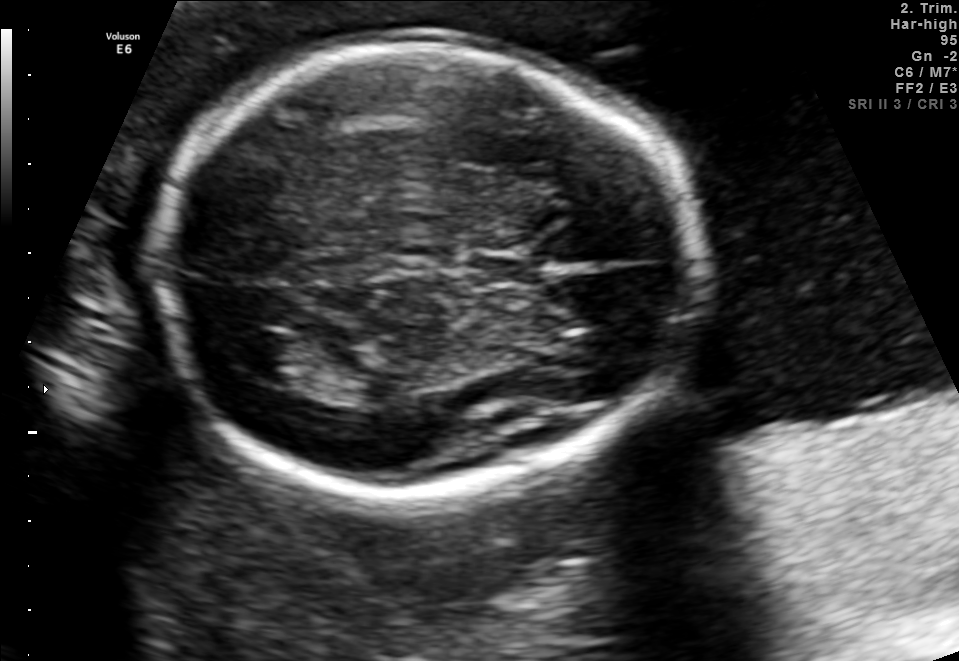
Fetal brain, trans-thalamic plane. Where is the cavum septum pellucidum?

CSP bounding box: [463,250,551,286]